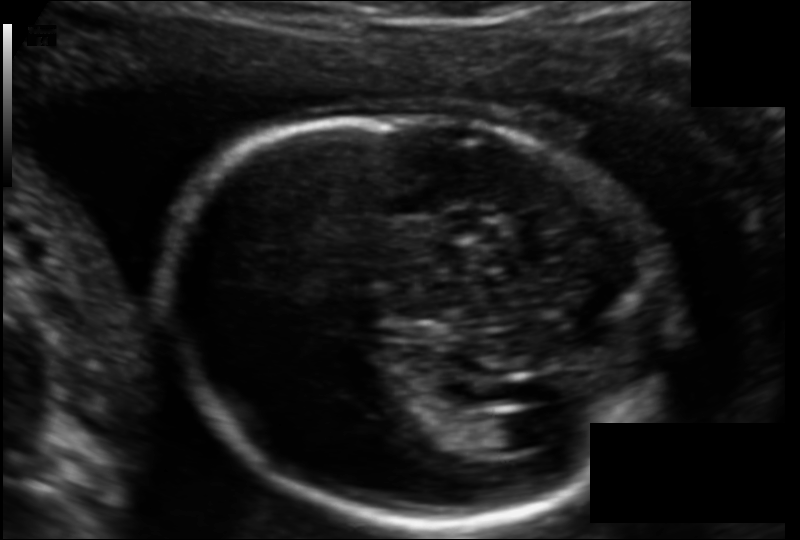
Fetal head ultrasound. Image width: 98.5 mm. Locate the fetal head.

Head: [172,113,668,524]